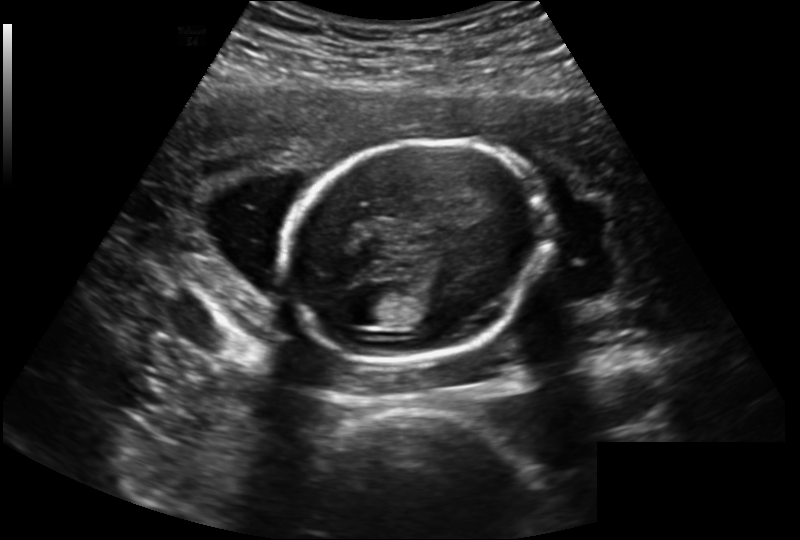
From this fetal ultrasound, estimate the head circumference (image width 161.7 mm).

Head circumference: 160.0 mm.